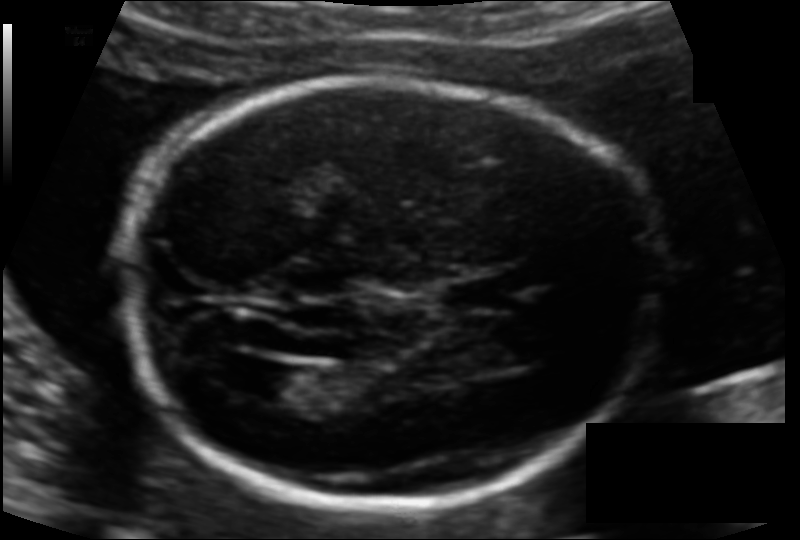
In this fetal head ultrasound, give the bounding box of the cavum septum pellucidum. Image width: 90.3 mm.

[435,278,505,313]